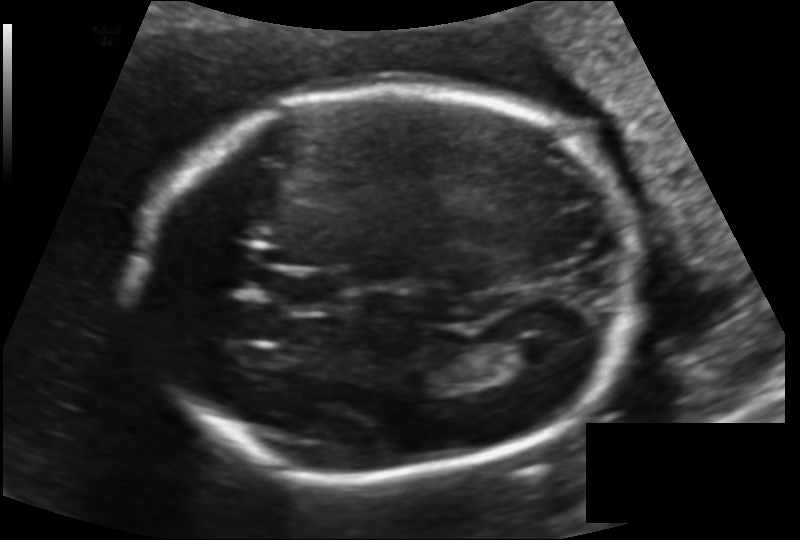
Measure the fetal head circumference shown in this ultrasound image. Image width: 115.0 mm.

Head circumference: 209.1 mm.